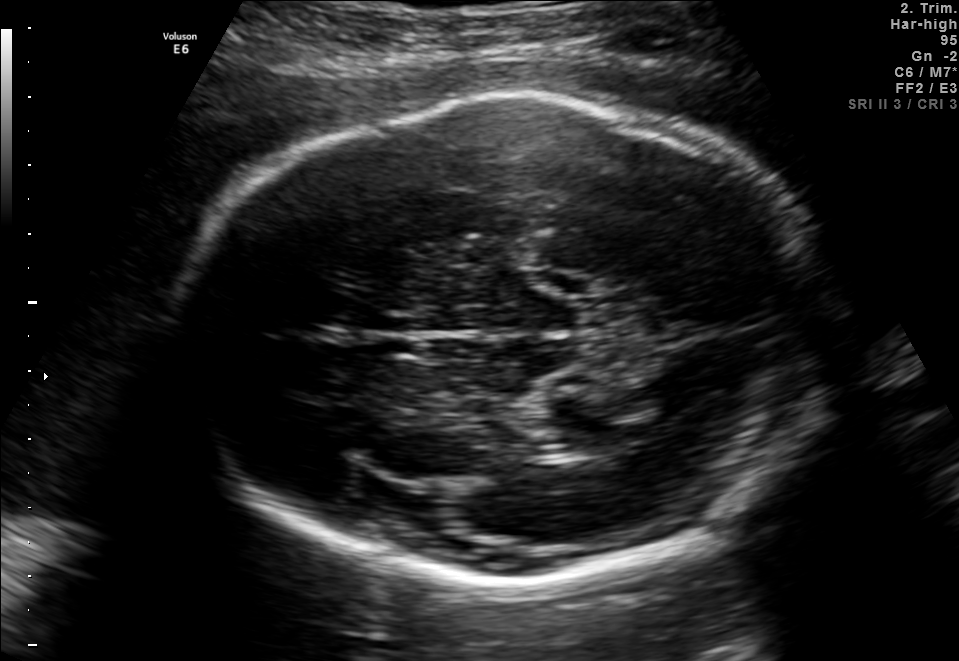
In this fetal brain, trans-thalamic plane, give the bounding box of the fetal head.

[173,99,832,590]